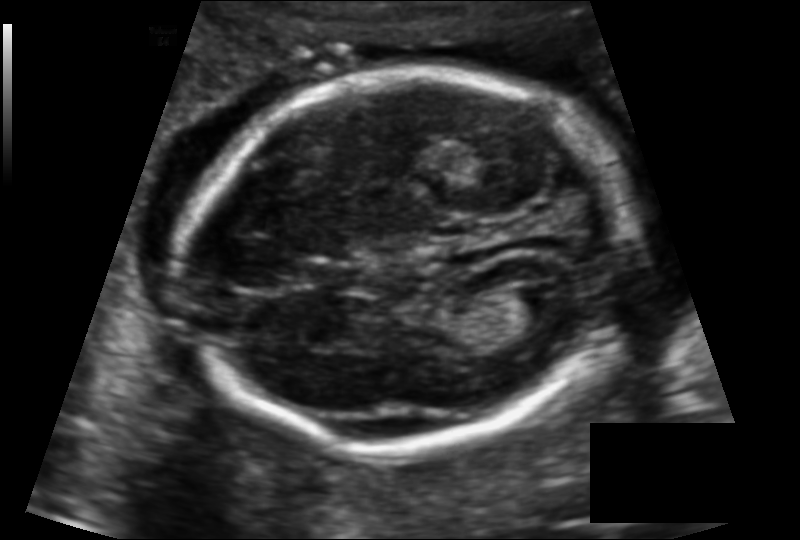
Measure the fetal head circumference shown in this ultrasound image. Image width: 99.3 mm.

Head circumference: 167.2 mm.